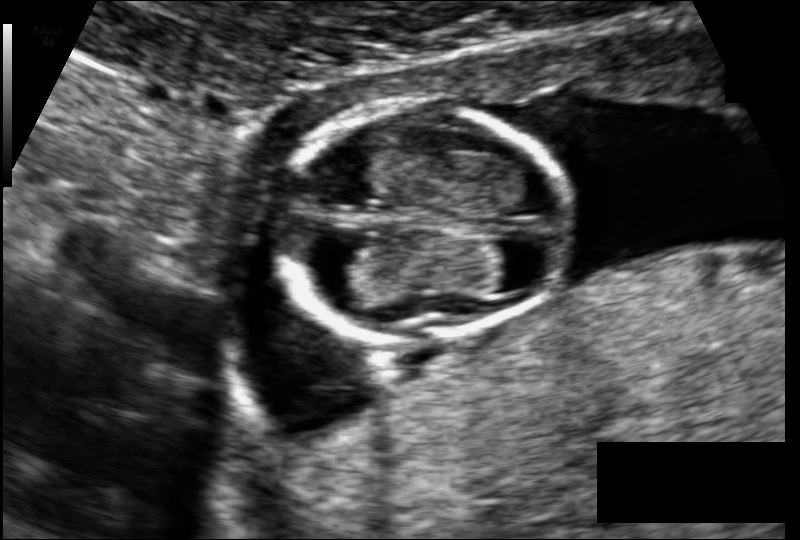
Estimate the fetal head circumference from this 2D ultrasound. Image width: 78.5 mm.

Head circumference: 83.4 mm.